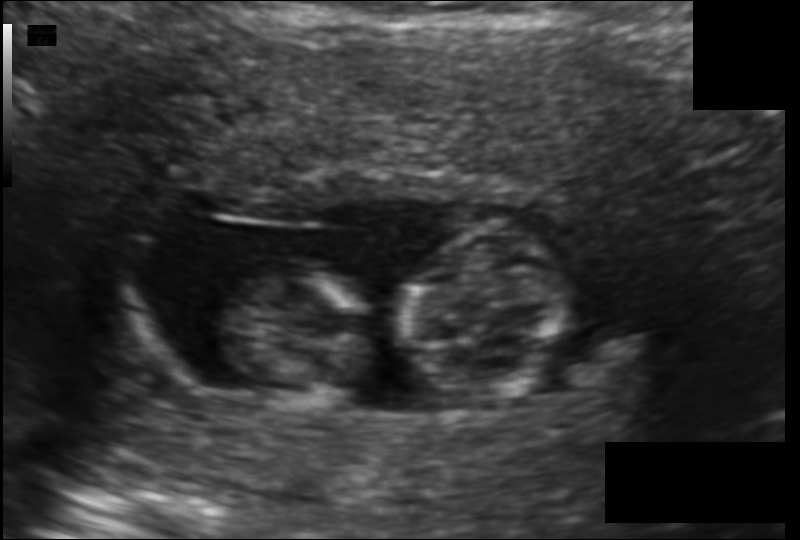
In this fetal head ultrasound, give the bounding box of the fetal head. Image width: 95.3 mm.

[395,221,571,404]